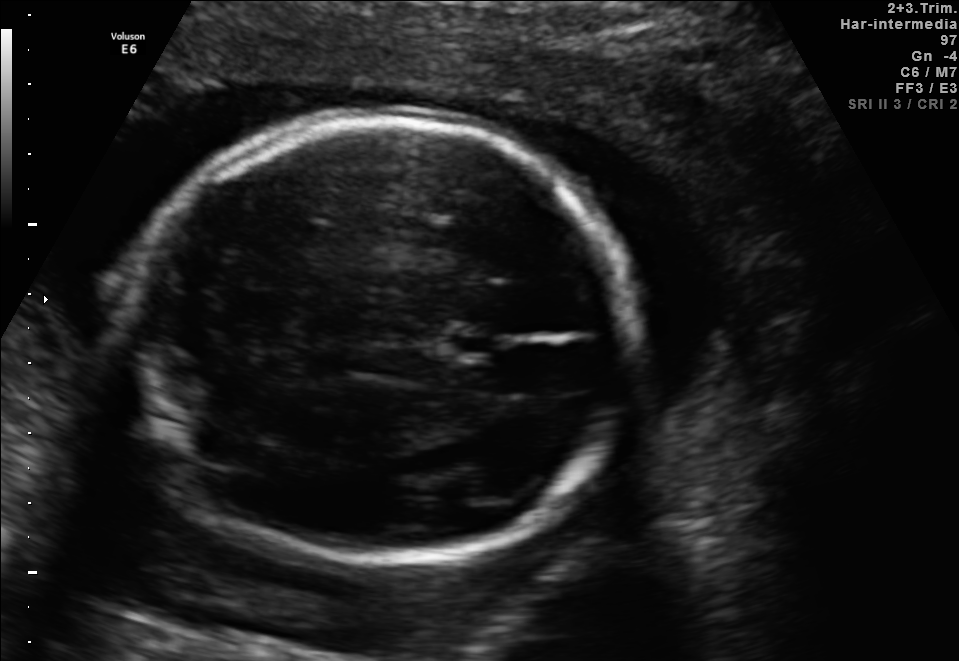
In this fetal brain, trans-thalamic plane, give the bounding box of the fetal head.

[128,115,633,558]